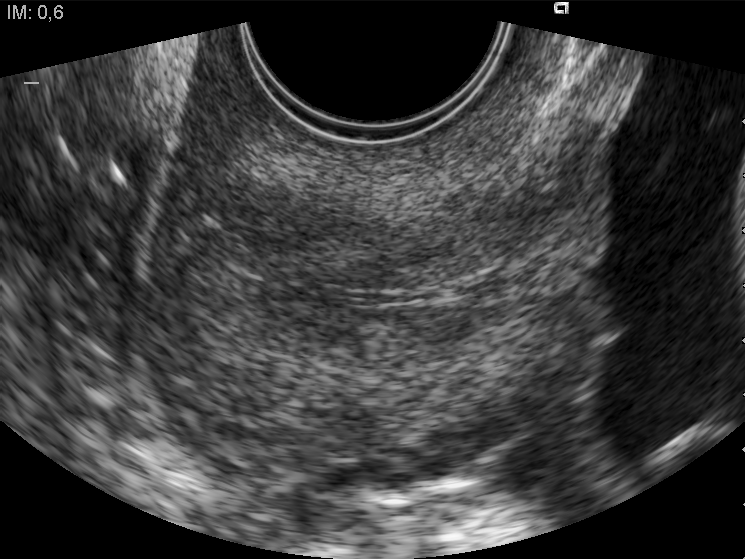
Classify this ultrasound image as one of these — fetal abdomen, fetal brain, fetal femur, fetal thorax, maternal cervix, or other. If it's fetal brain and one of the three standard brain planes (trans-thalamic, trans-cerebellum, trans-ventricular), name which.

Maternal cervix